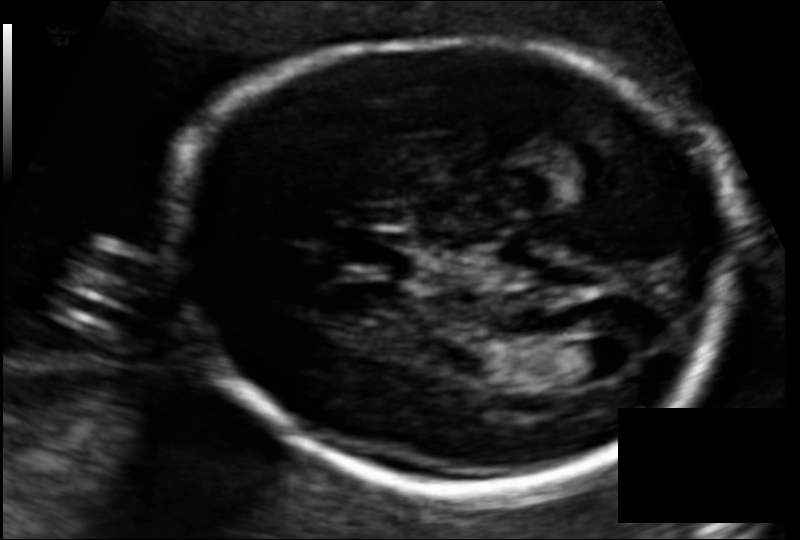
Measure the fetal head circumference shown in this ultrasound image. Image width: 86.4 mm.

Head circumference: 182.0 mm.